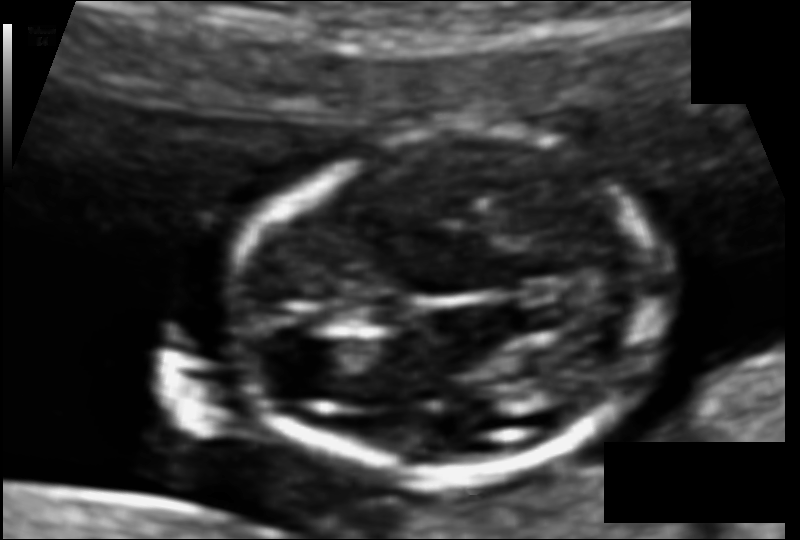
Fetal head ultrasound. Image width: 60.3 mm. Locate the fetal head and, if visible, the cavum septum pellucidum (CSP) and lateral ventricle (LV). Give bounding boxes as [x1,y1,x2,y2].

Head: [232,132,665,473]